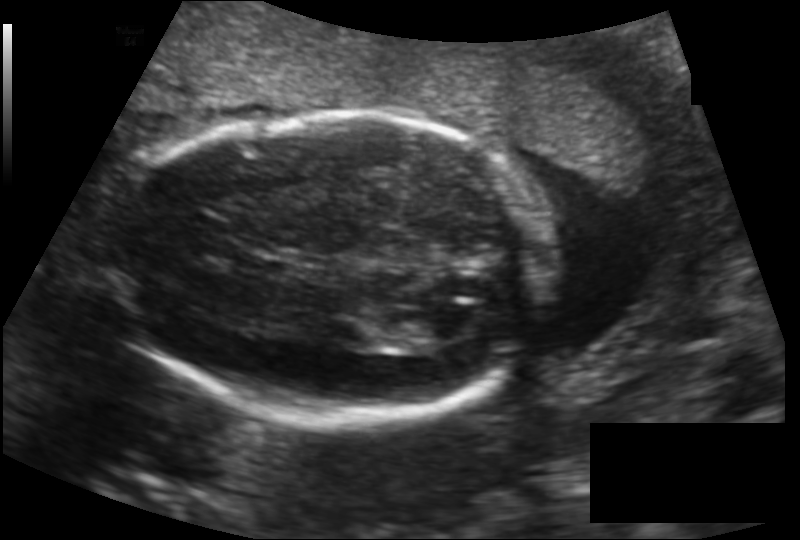
Fetal head ultrasound. Image width: 116.6 mm. Locate the lateral ventricle.

Lateral ventricle: [426,305,482,341]